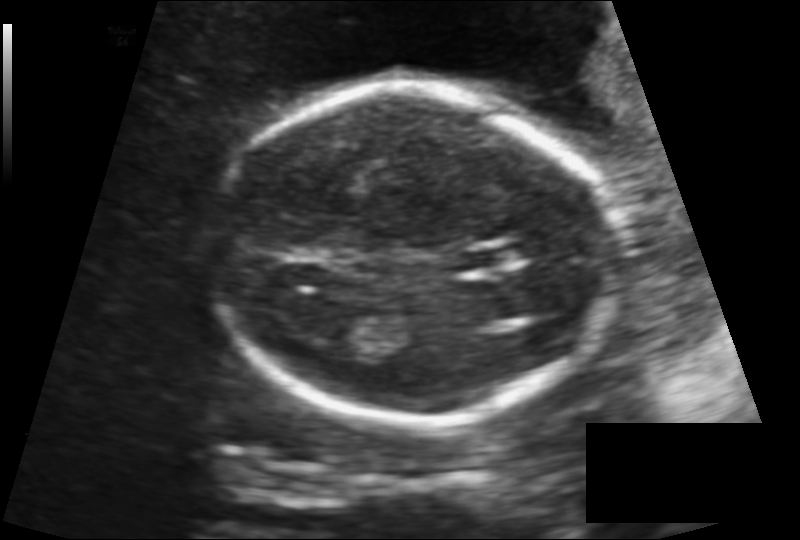
Fetal head ultrasound. Image width: 110.1 mm. Where is the fetal head?

Head bounding box: [215,89,616,426]